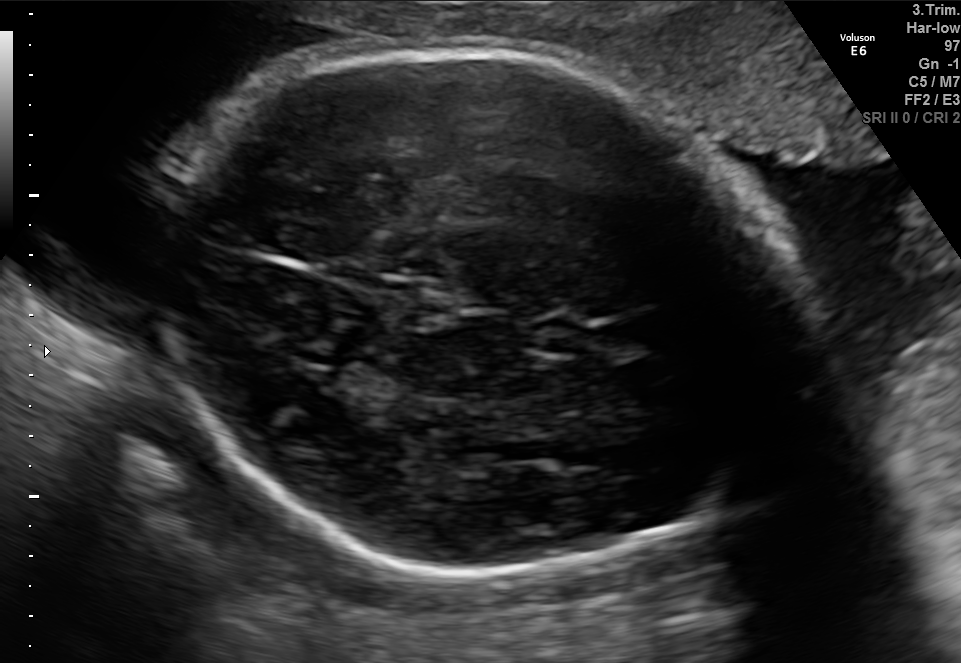
Fetal brain, trans-thalamic plane. Where is the fetal head?

Head bounding box: [153,49,804,578]